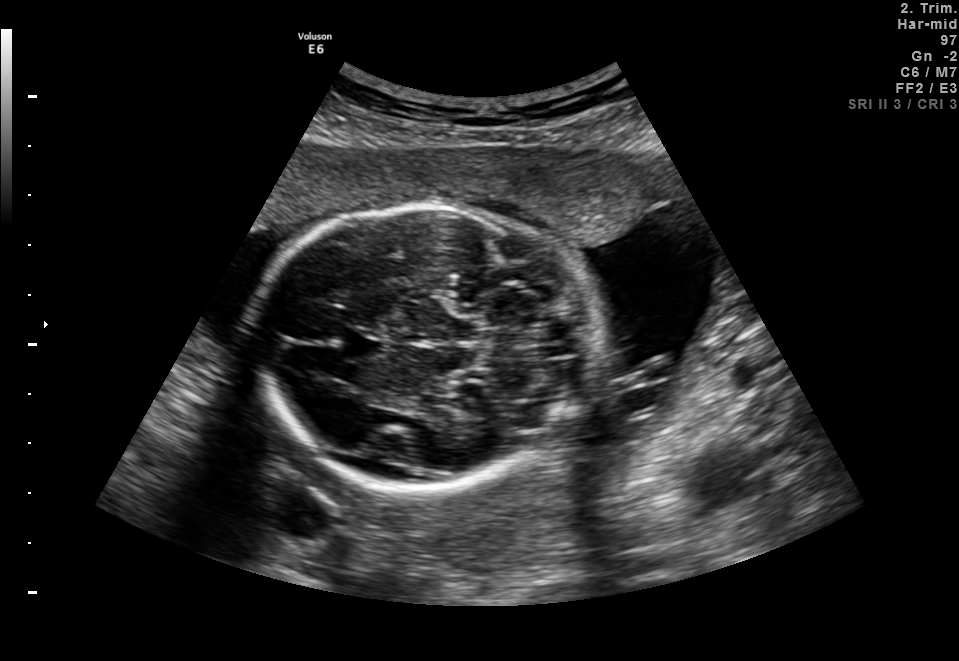
Fetal brain, trans-cerebellum plane. Locate the cavum septum pellucidum.

CSP: [341,327,383,359]